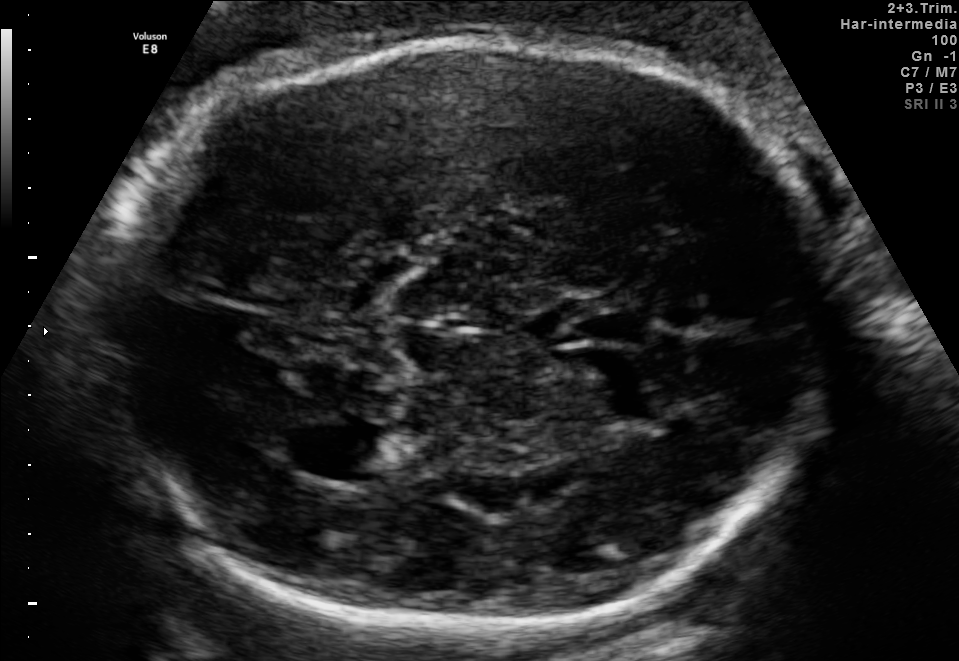
Fetal brain, trans-thalamic plane. Locate the cavum septum pellucidum.

CSP: [539,302,652,352]